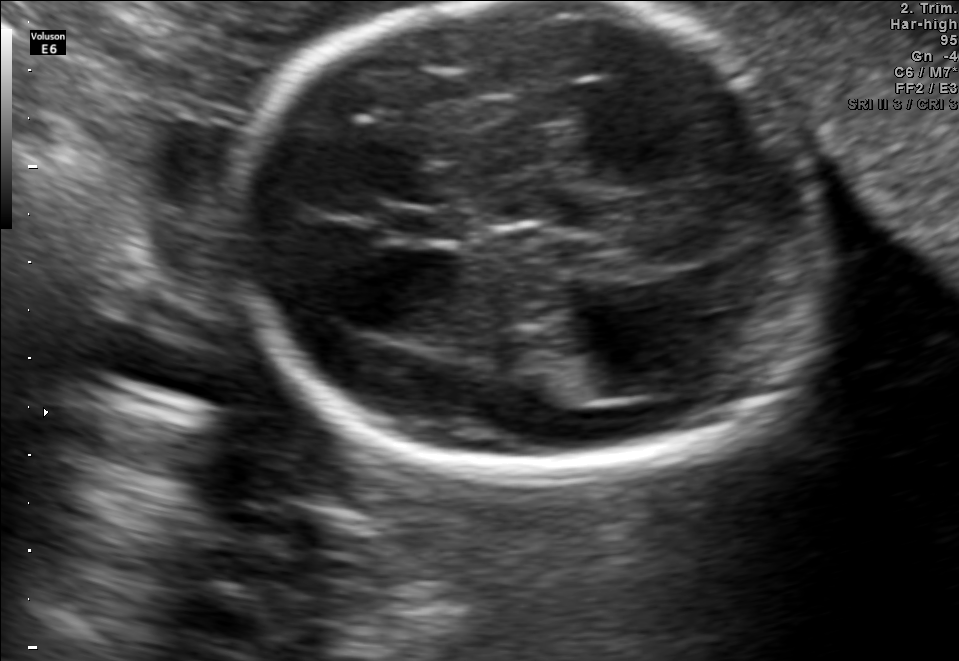
In this fetal brain, trans-thalamic plane, give bounding boxes for the head outline, cavum septum pellucidum (CSP), and lateral ventricle (LV), where visible.

Head: [230,2,823,479]
CSP: [383,204,464,241]
Lateral ventricle: [551,342,677,404]